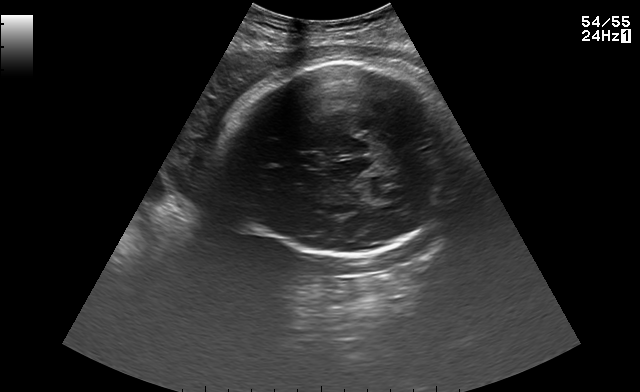
Fetal brain, trans-thalamic plane. Locate the fetal head and, if visible, the cavum septum pellucidum (CSP) and lateral ventricle (LV). Give bounding boxes as [x1,y1,x2,y2].

Head: [226,62,455,255]
CSP: [293,154,317,167]